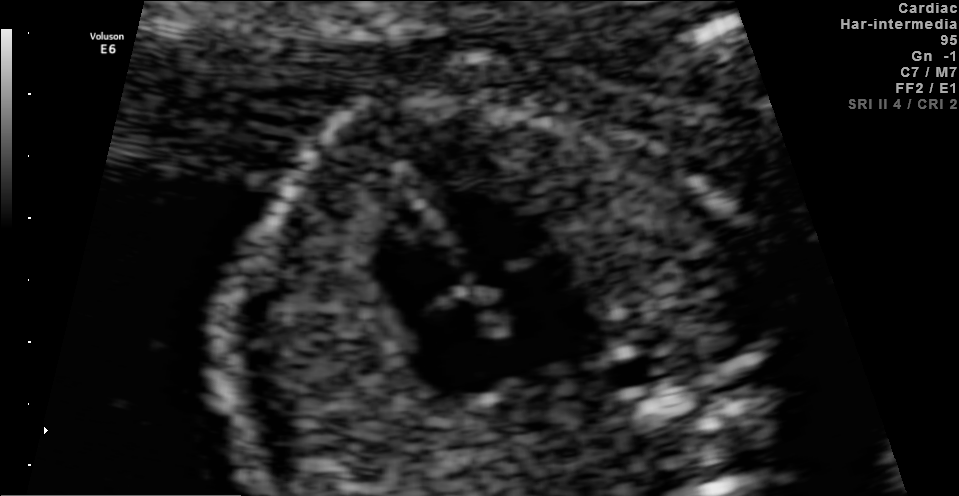
Classify this ultrasound image as one of these — fetal abdomen, fetal brain, fetal femur, fetal thorax, maternal cervix, or other. If it's fetal brain and one of the three standard brain planes (trans-thalamic, trans-cerebellum, trans-ventricular), name which.

Fetal thorax